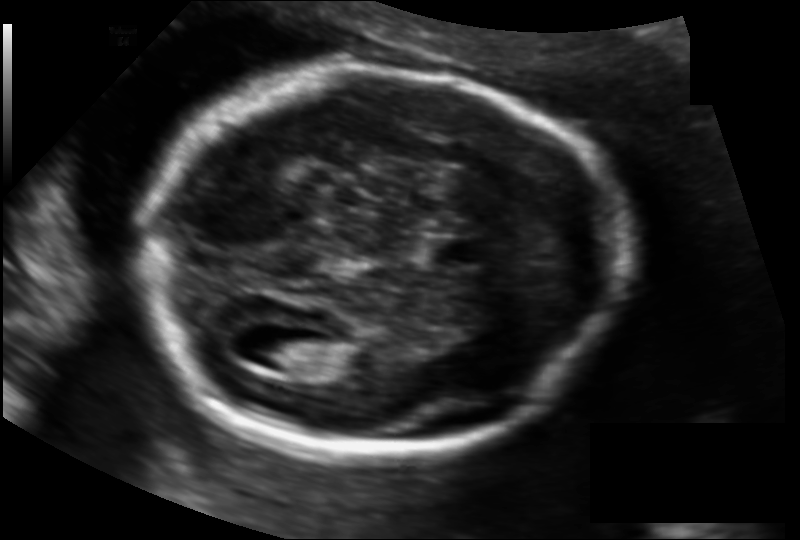
In this fetal head ultrasound, give the bounding box of the lateral ventricle. Image width: 102.3 mm.

[251,328,317,376]